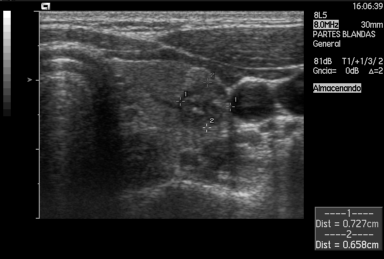
Classify this ultrasound image as one of these — fetal abdomen, fetal brain, fetal femur, fetal thorax, maternal cervix, or other. If it's fetal brain and one of the three standard brain planes (trans-thalamic, trans-cerebellum, trans-ventricular), name which.

Other